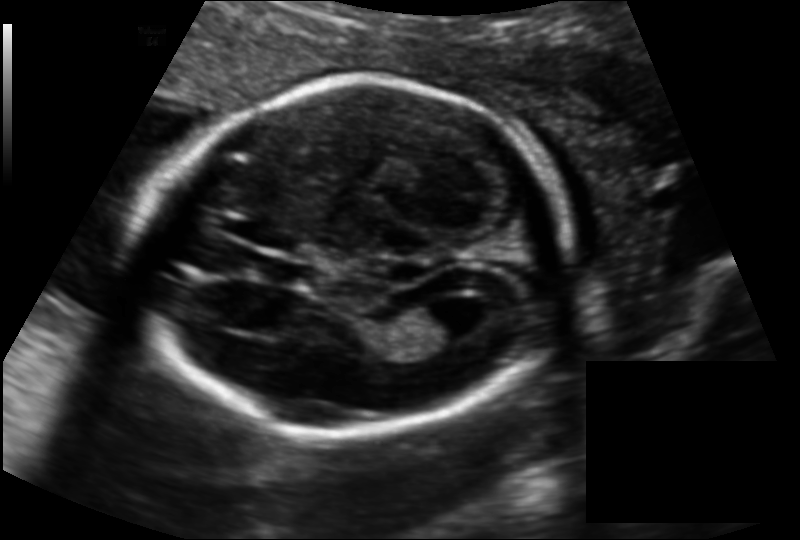
From this fetal ultrasound, estimate the head circumference (image width 107.9 mm).

Head circumference: 172.9 mm.